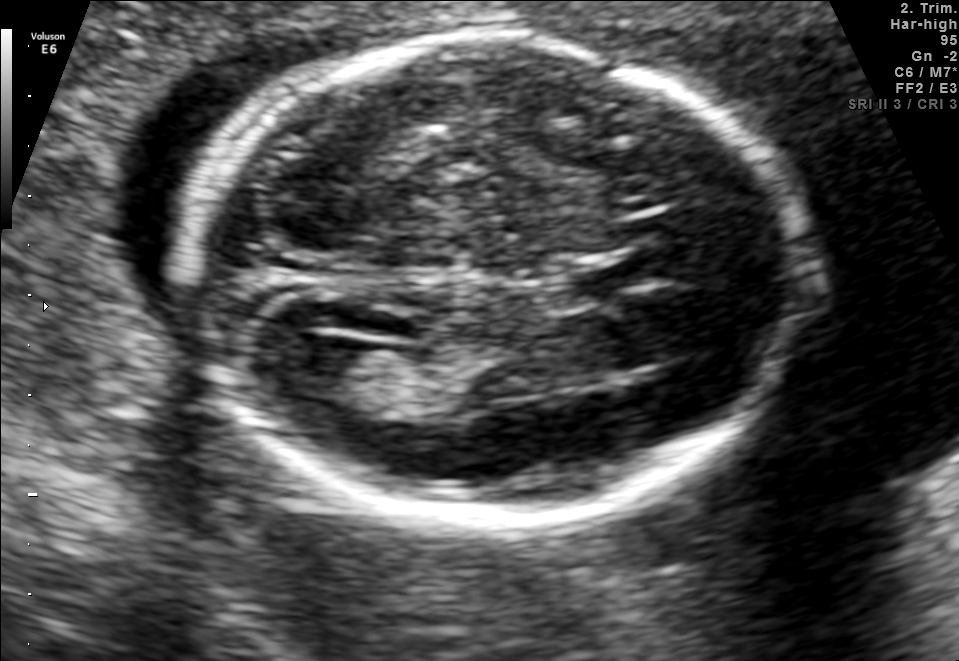
Fetal brain, trans-ventricular plane. Locate the cavum septum pellucidum.

CSP: [530,238,668,314]